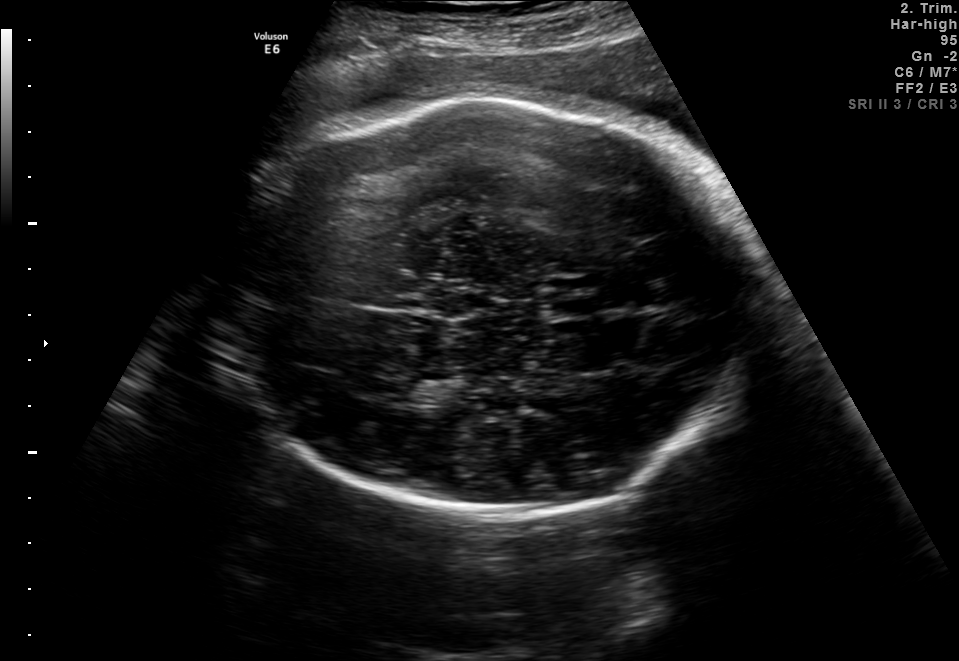
Identify the standard plane in this ultrasound image: fetal abdomen, fetal brain, fetal femur, fetal thorax, maternal cervix, or other. If it's fetal brain and one of the three standard brain planes (trans-thalamic, trans-cerebellum, trans-ventricular), name which.

Fetal brain (trans-thalamic plane)